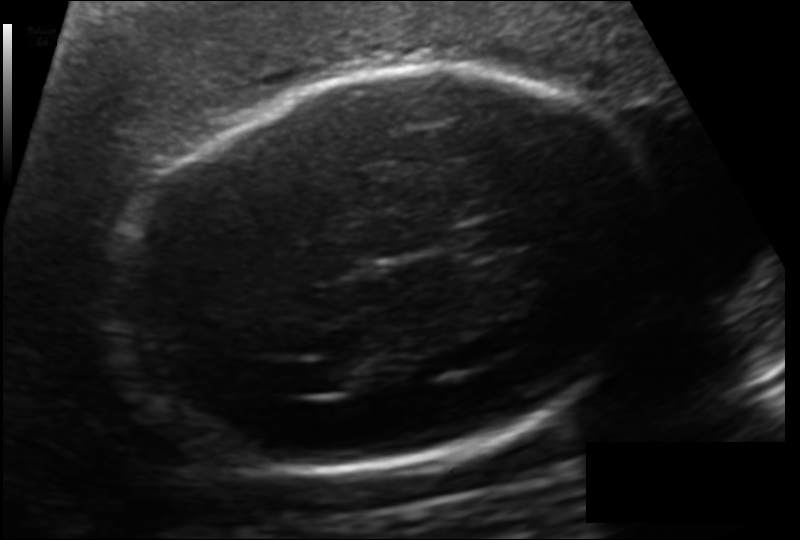
Measure the fetal head circumference shown in this ultrasound image. Image width: 120.9 mm.

Head circumference: 231.3 mm.